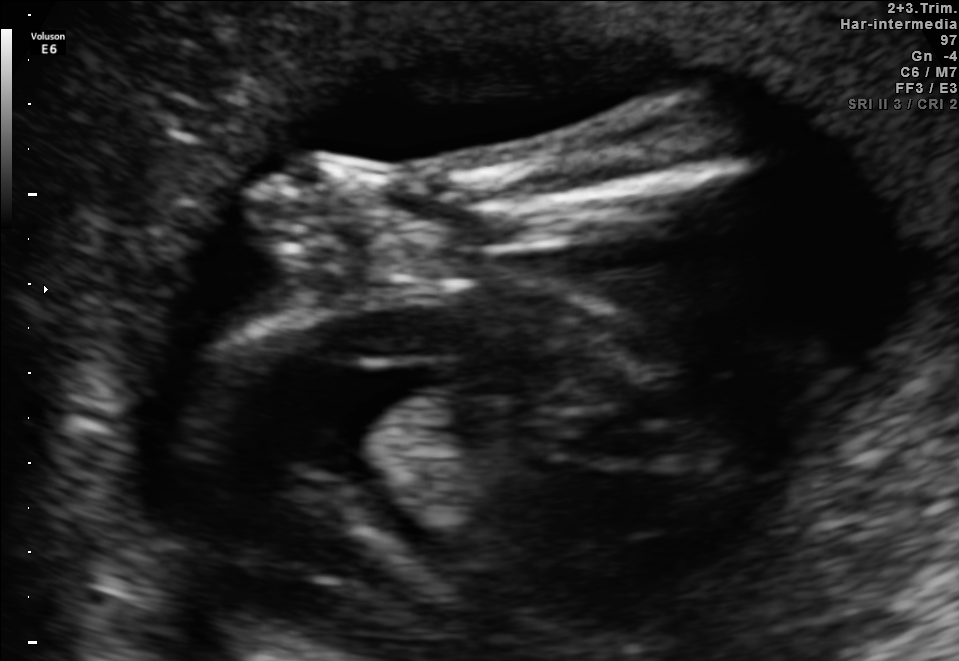
Classify this ultrasound image as one of these — fetal abdomen, fetal brain, fetal femur, fetal thorax, maternal cervix, or other. If it's fetal brain and one of the three standard brain planes (trans-thalamic, trans-cerebellum, trans-ventricular), name which.

Other